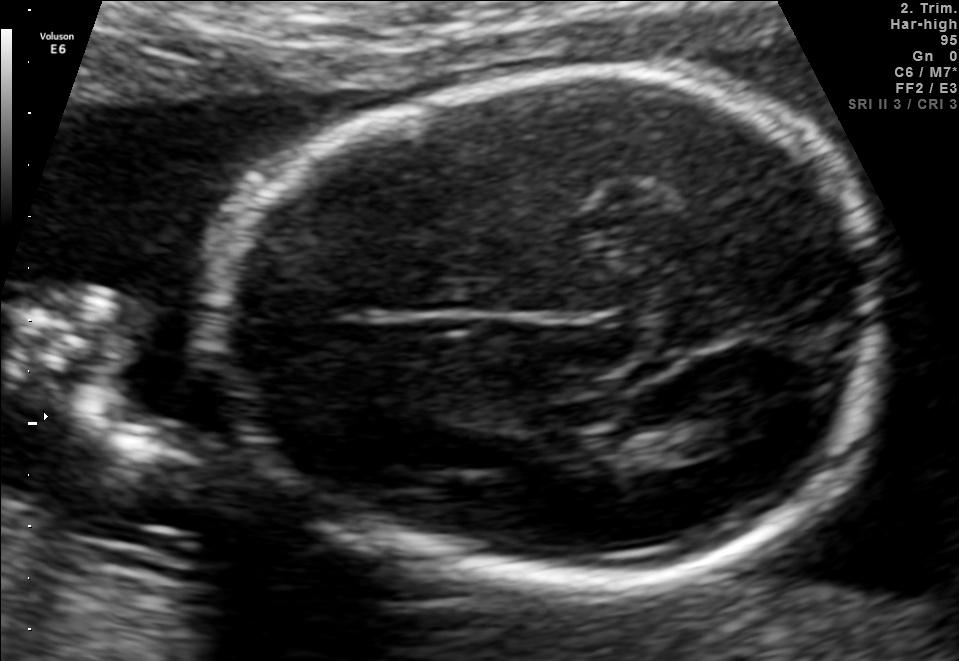
Fetal brain, trans-thalamic plane. Locate the fetal head and, if visible, the cavum septum pellucidum (CSP) and lateral ventricle (LV). Give bounding boxes as [x1,y1,x2,y2].

Head: [215,73,890,588]
Lateral ventricle: [660,394,766,466]